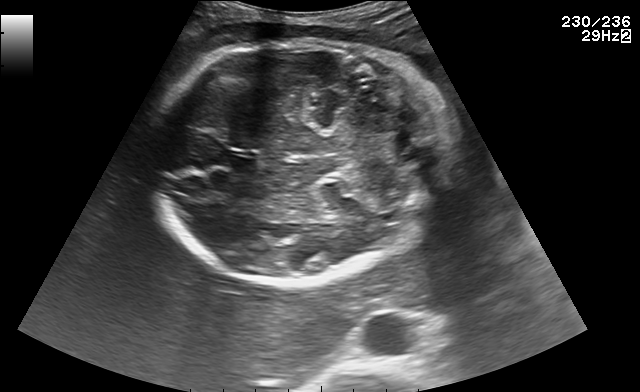
Fetal brain, trans-cerebellum plane. Where is the fetal head?

Head bounding box: [150,39,444,284]